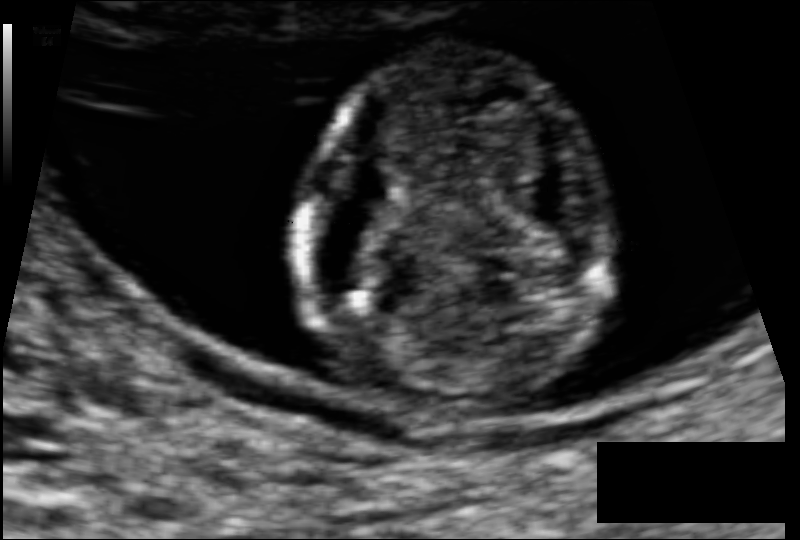
What is the fetal head circumference? Image width is 59.5 mm.

80.5 mm